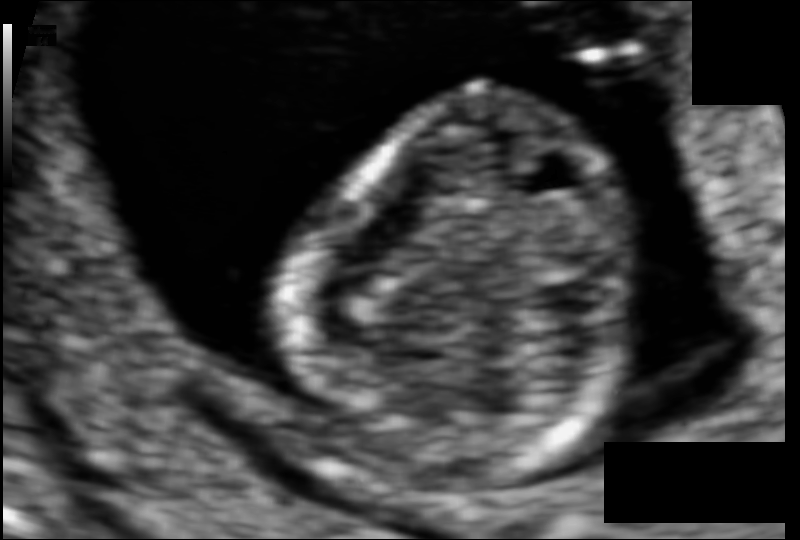
Fetal head ultrasound. Image width: 48.3 mm. Locate the fetal head.

Head: [301,97,646,482]